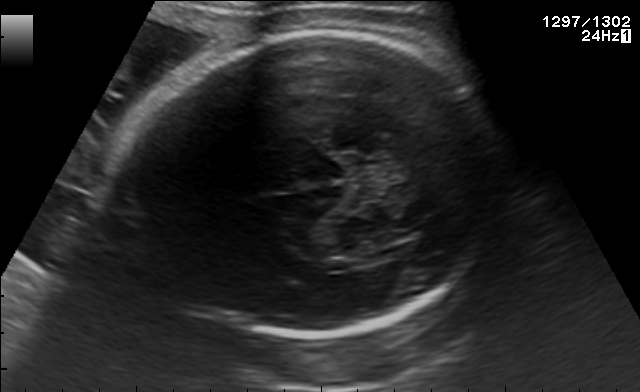
Fetal brain, trans-thalamic plane. Locate the fetal head.

Head: [113,31,501,340]